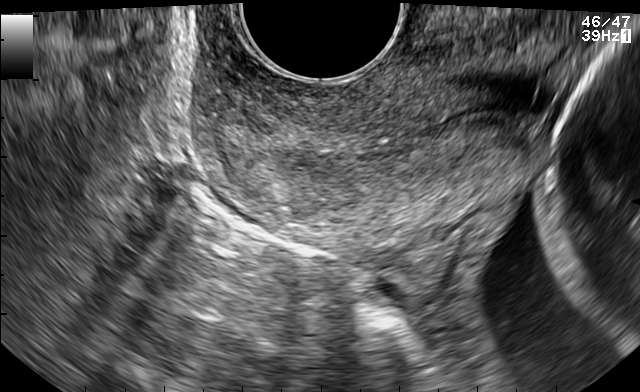
Identify the standard plane in this ultrasound image: fetal abdomen, fetal brain, fetal femur, fetal thorax, maternal cervix, or other. If it's fetal brain and one of the three standard brain planes (trans-thalamic, trans-cerebellum, trans-ventricular), name which.

Maternal cervix